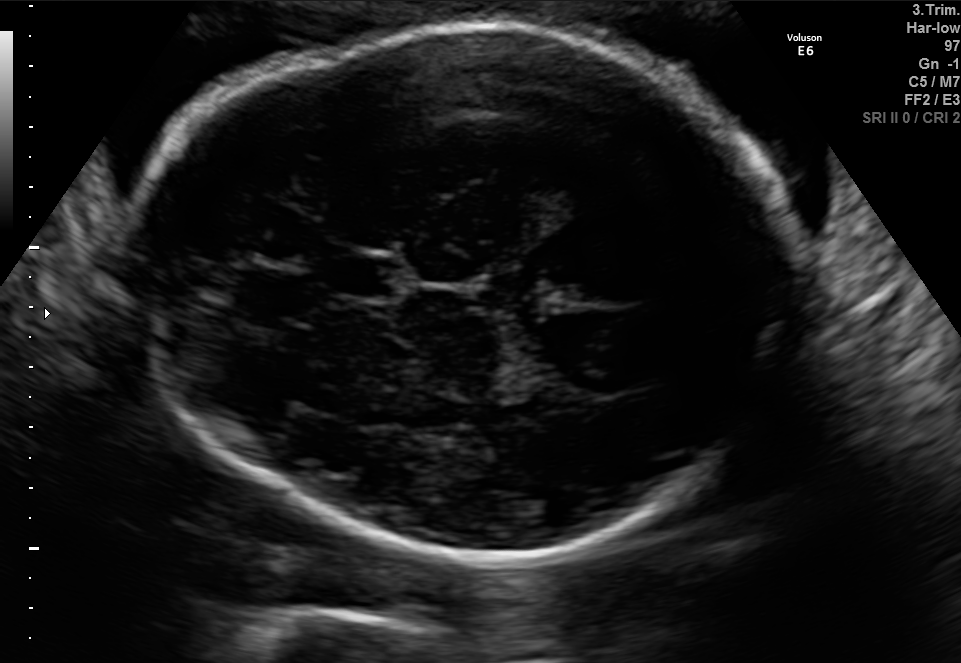
In this fetal brain, trans-thalamic plane, give the bounding box of the cavum septum pellucidum.

[335,253,399,299]